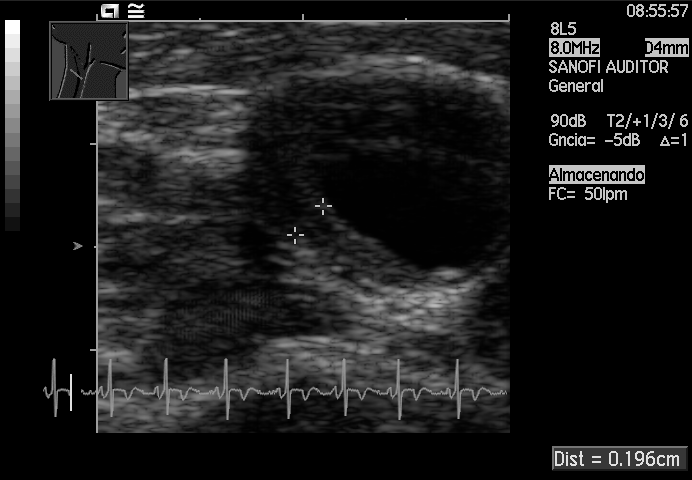
This is a 2D ultrasound frame. Does it show fetal abdomen, fetal brain, fetal femur, fetal thorax, maternal cervix, or other? If it's fetal brain and one of the three standard brain planes (trans-thalamic, trans-cerebellum, trans-ventricular), name which.

Other